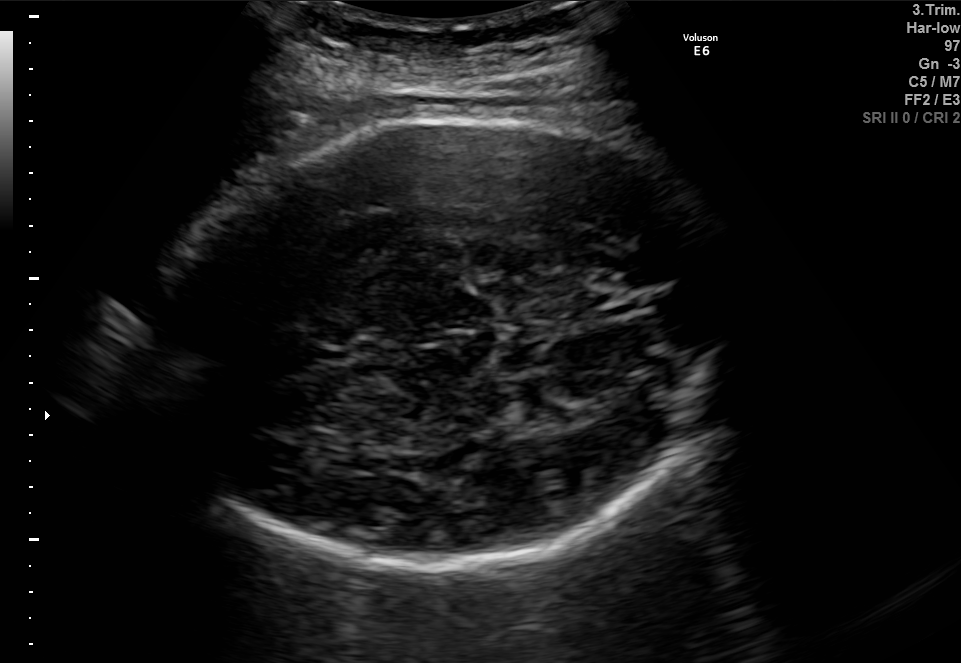
Fetal brain, trans-thalamic plane. Locate the fetal head.

Head: [147,111,734,564]